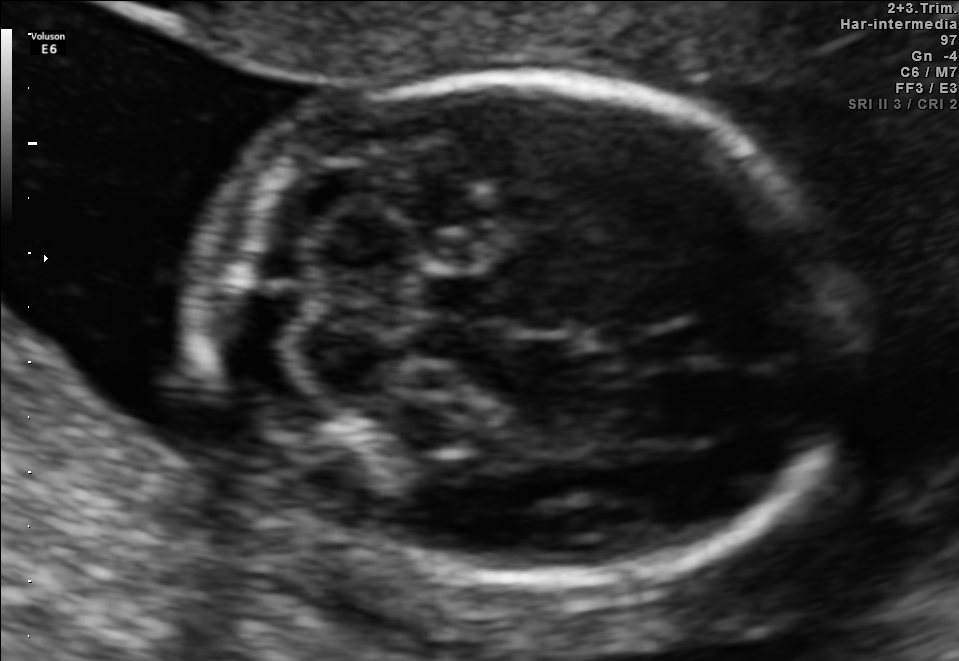
In this fetal brain, trans-cerebellum plane, give the bounding box of the fetal head.

[193,78,852,581]